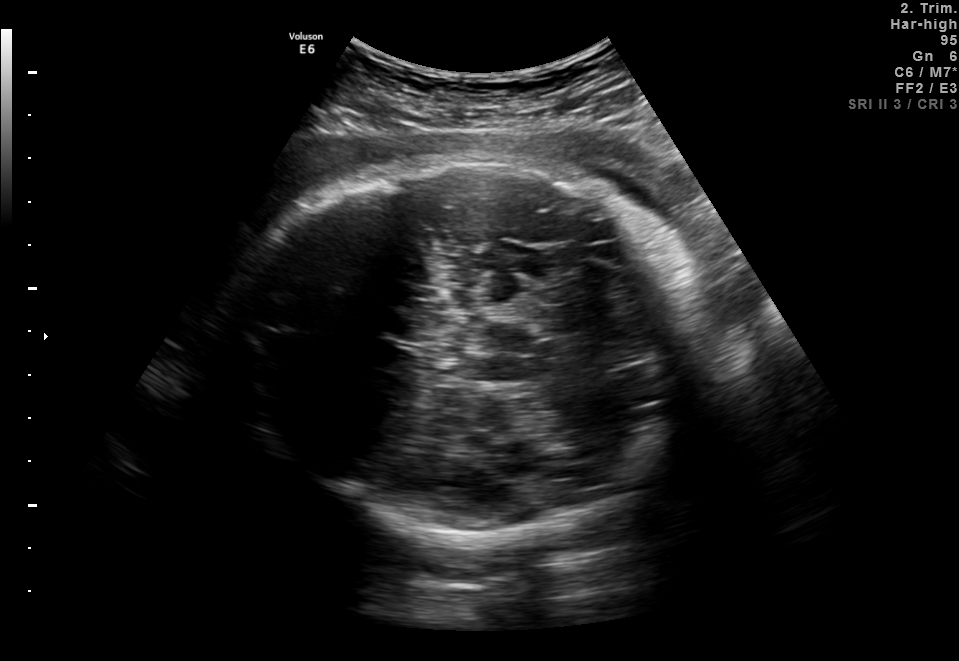
In this fetal brain, trans-thalamic plane, give bounding boxes for the head outline, cavum septum pellucidum (CSP), and lateral ventricle (LV), where visible.

Head: [225,158,706,535]